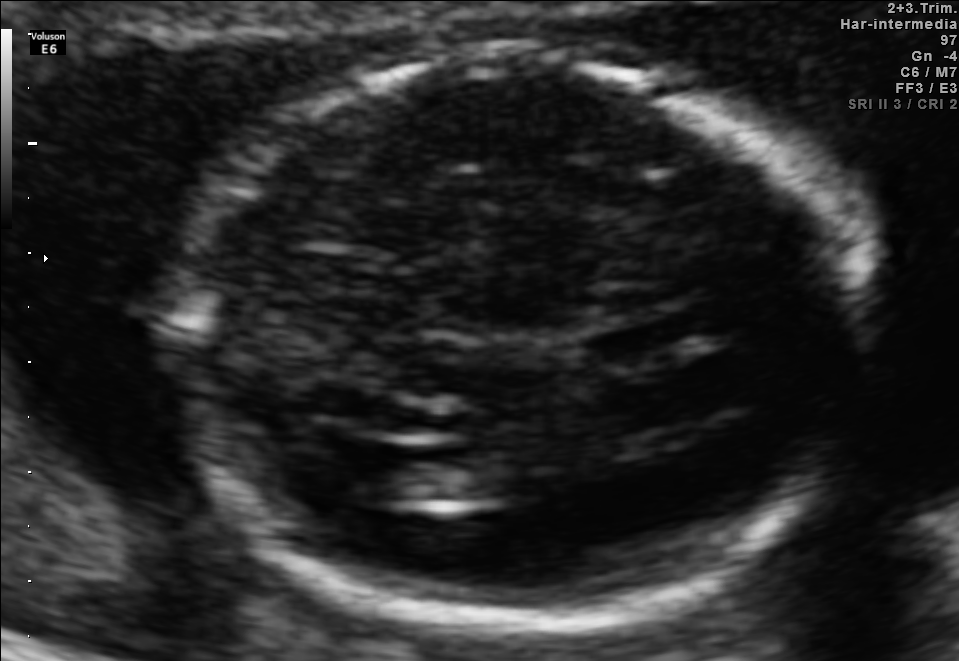
Fetal brain, trans-ventricular plane. Where is the fetal head?

Head bounding box: [152,35,897,632]